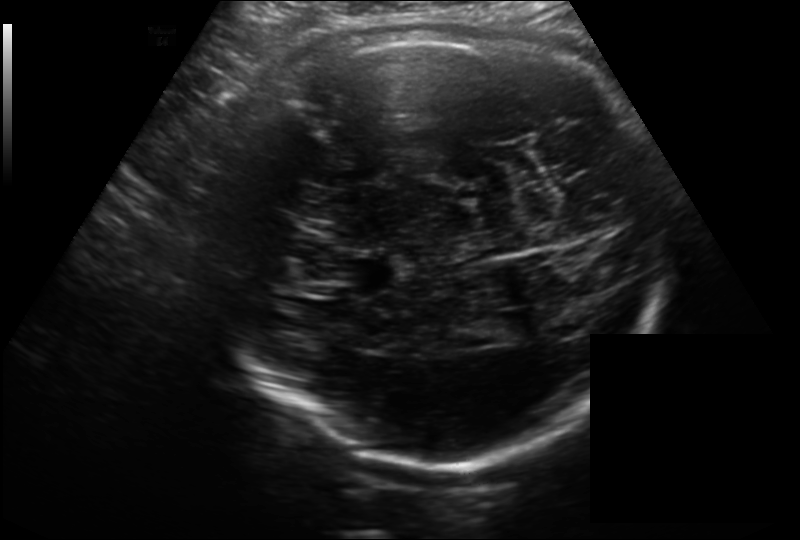
Measure the fetal head circumference shown in this ultrasound image. Image width: 171.5 mm.

Head circumference: 311.2 mm.